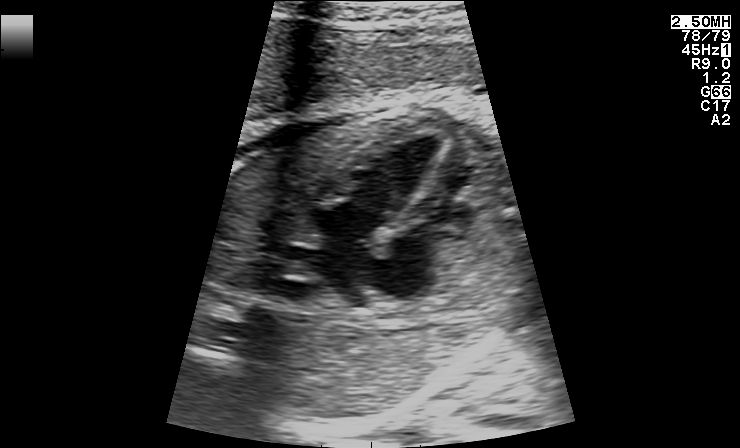
Classify this ultrasound image as one of these — fetal abdomen, fetal brain, fetal femur, fetal thorax, maternal cervix, or other. If it's fetal brain and one of the three standard brain planes (trans-thalamic, trans-cerebellum, trans-ventricular), name which.

Fetal thorax